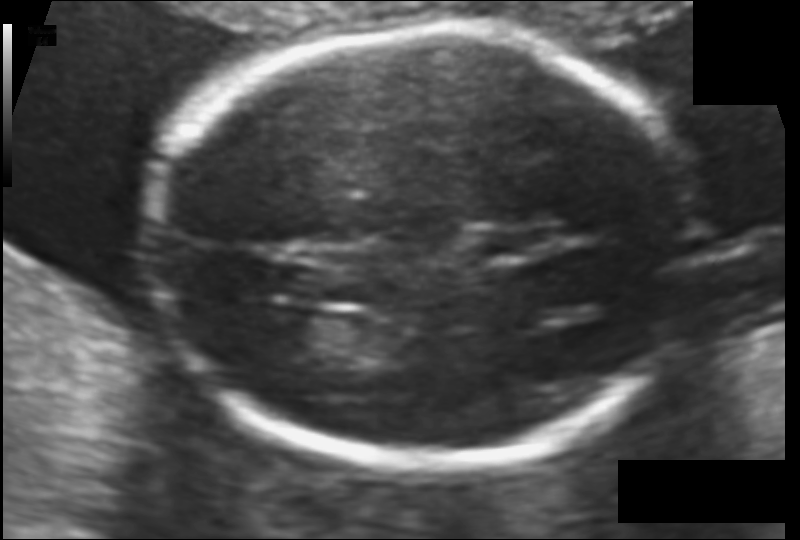
Estimate the fetal head circumference from this 2D ultrasound. Image width: 82.1 mm.

Head circumference: 164.4 mm.